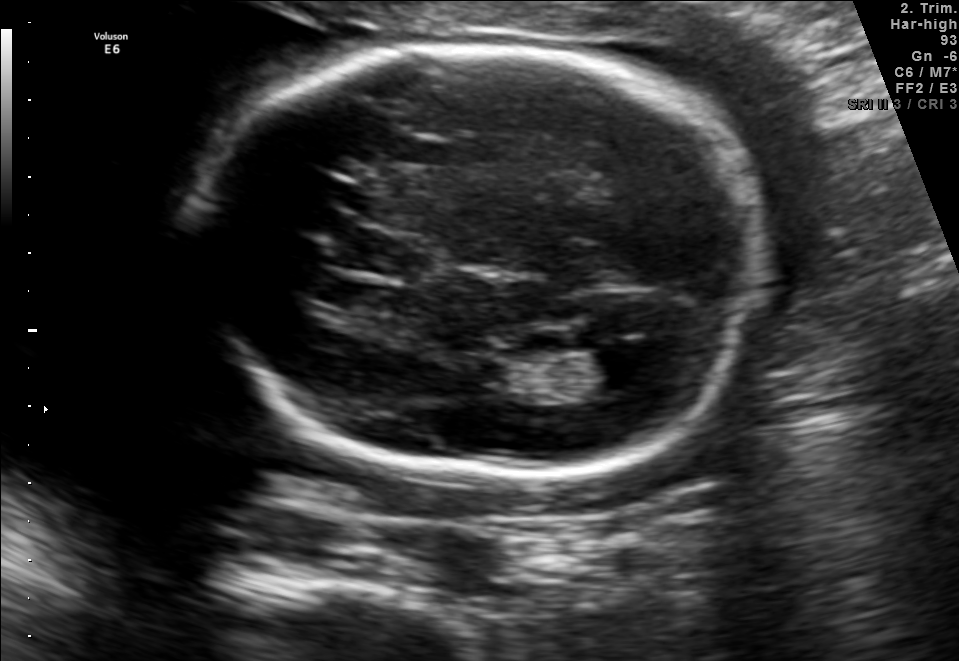
In this fetal brain, trans-ventricular plane, give bounding boxes for the head outline, cavum septum pellucidum (CSP), and lateral ventricle (LV), where visible.

Head: [184,34,781,487]
CSP: [317,222,434,284]
Lateral ventricle: [576,344,664,400]